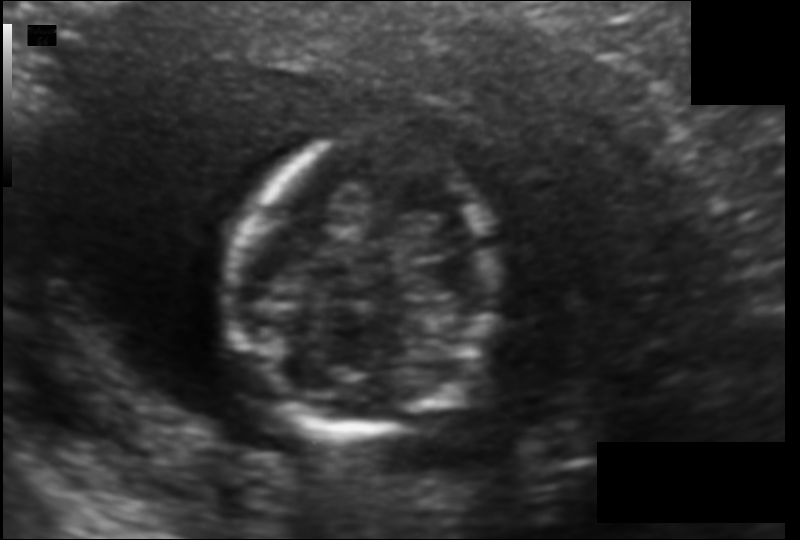
Fetal head ultrasound. Image width: 83.0 mm. Give [x1,y1,x2,y2] bounding boxes for each visible structure among: fetal head, CSP, LV.

Head: [228,138,494,435]